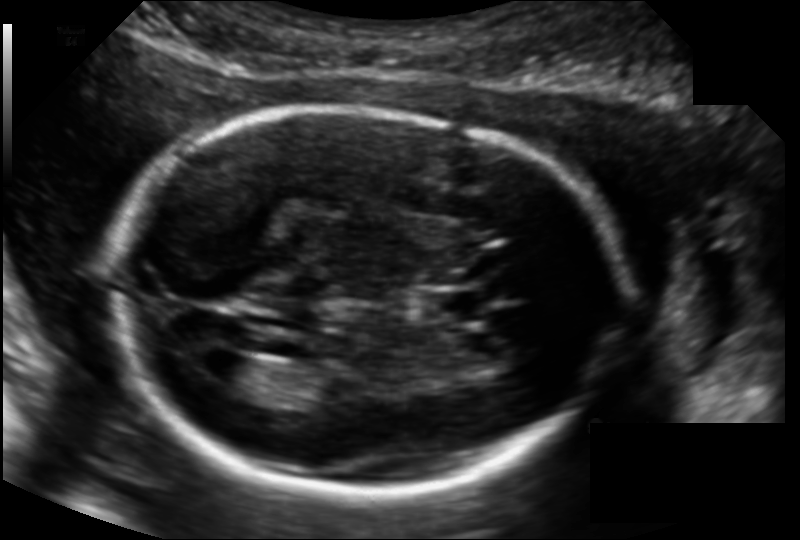
In this fetal head ultrasound, give the bounding box of the fetal head. Image width: 107.7 mm.

[108,108,617,493]